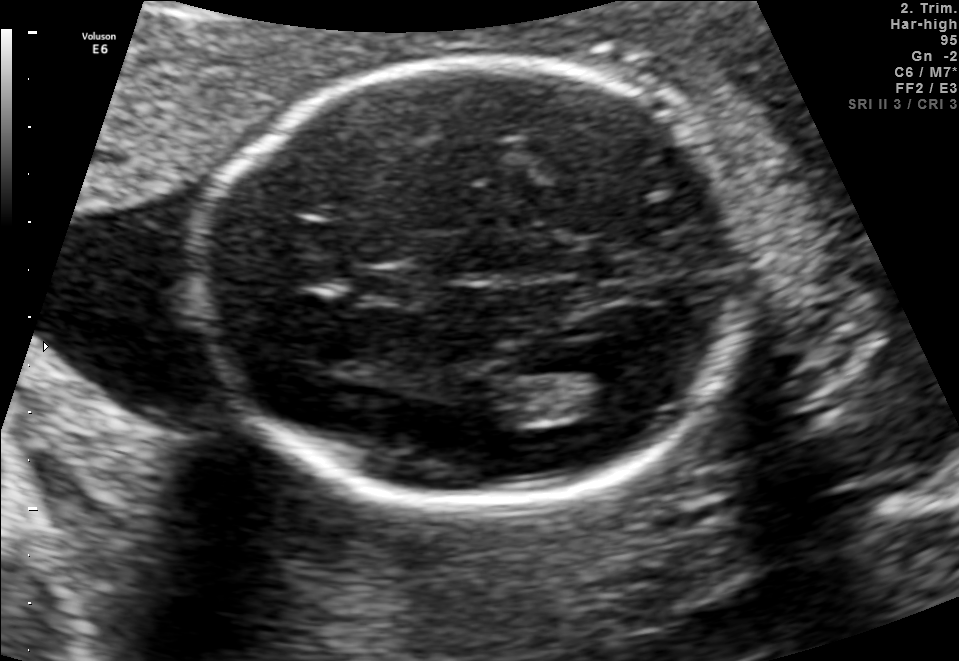
Identify the standard plane in this ultrasound image: fetal abdomen, fetal brain, fetal femur, fetal thorax, maternal cervix, or other. If it's fetal brain and one of the three standard brain planes (trans-thalamic, trans-cerebellum, trans-ventricular), name which.

Fetal brain (trans-thalamic plane)